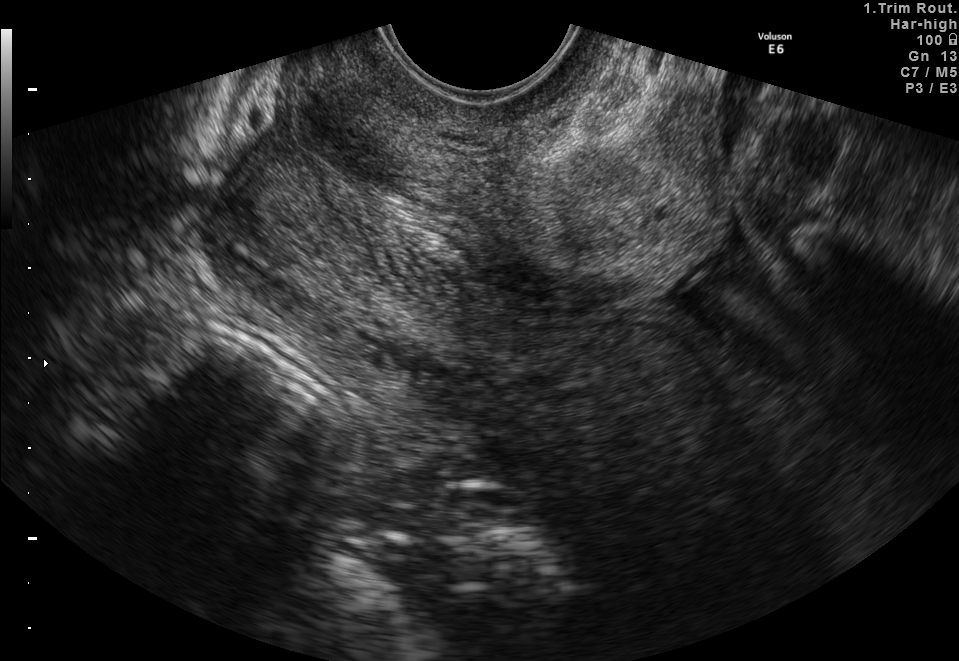
Classify this ultrasound image as one of these — fetal abdomen, fetal brain, fetal femur, fetal thorax, maternal cervix, or other. If it's fetal brain and one of the three standard brain planes (trans-thalamic, trans-cerebellum, trans-ventricular), name which.

Maternal cervix